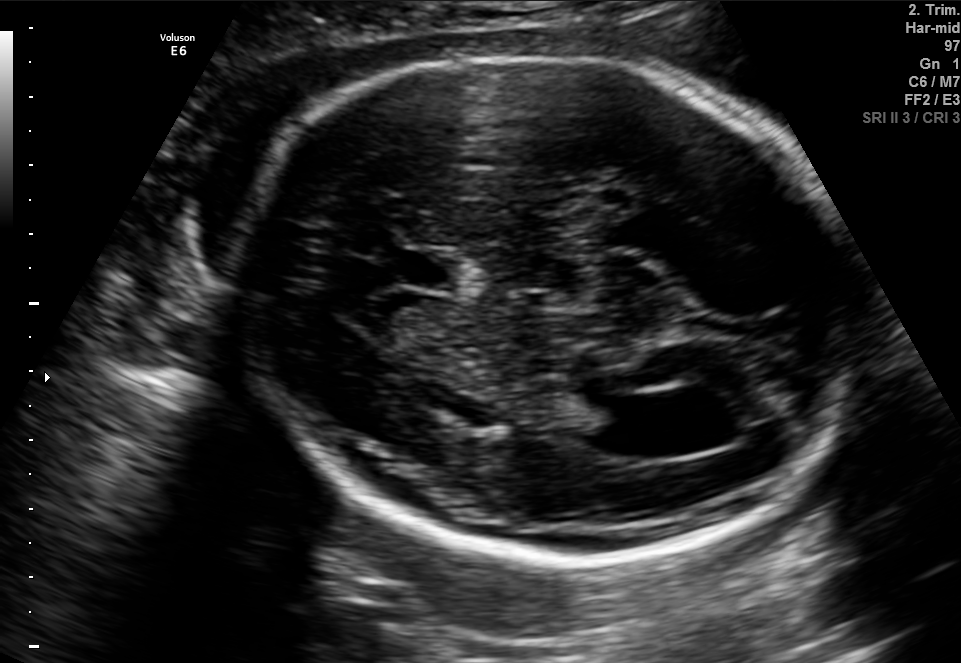
Fetal brain, trans-ventricular plane. Locate the lateral ventricle.

Lateral ventricle: [585,390,674,454]